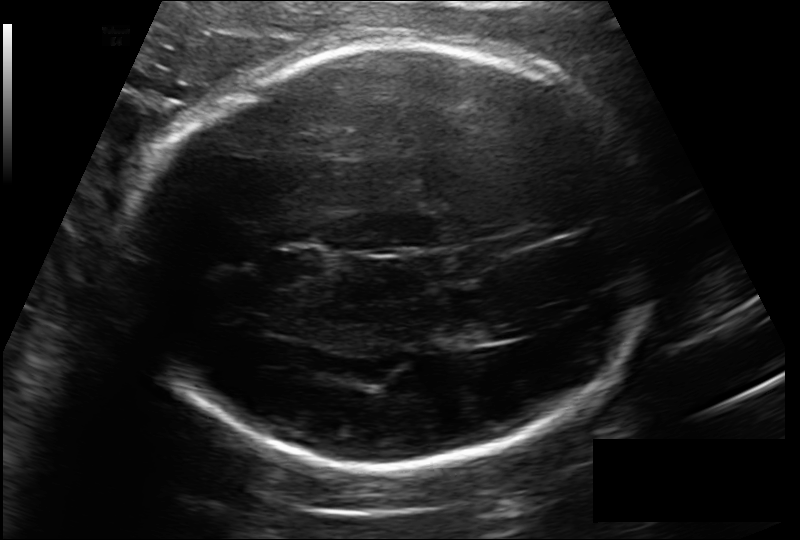
In this fetal head ultrasound, give bounding boxes for the head outline, cavum septum pellucidum (CSP), and lateral ventricle (LV), where visible. Image width: 148.1 mm.

Head: [137,46,658,466]
CSP: [271,246,324,279]
Lateral ventricle: [459,318,510,347]